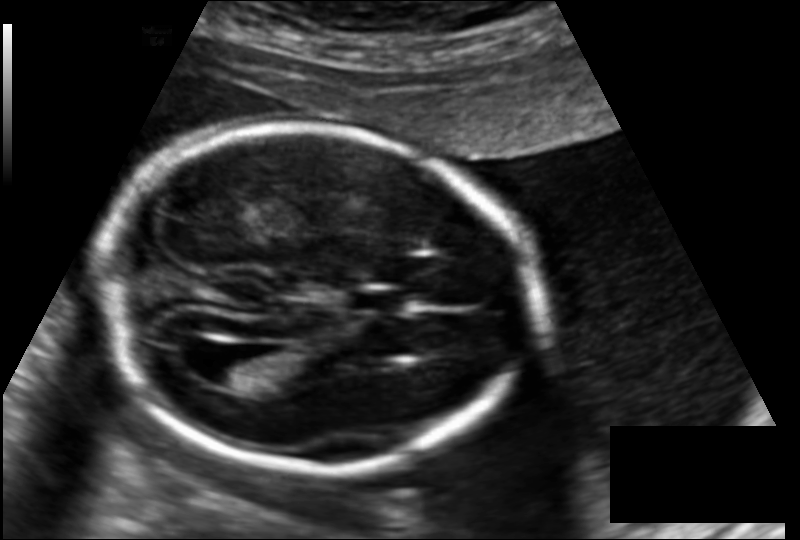
Fetal head ultrasound. Image width: 115.9 mm. Locate the lateral ventricle.

Lateral ventricle: [199,342,264,394]